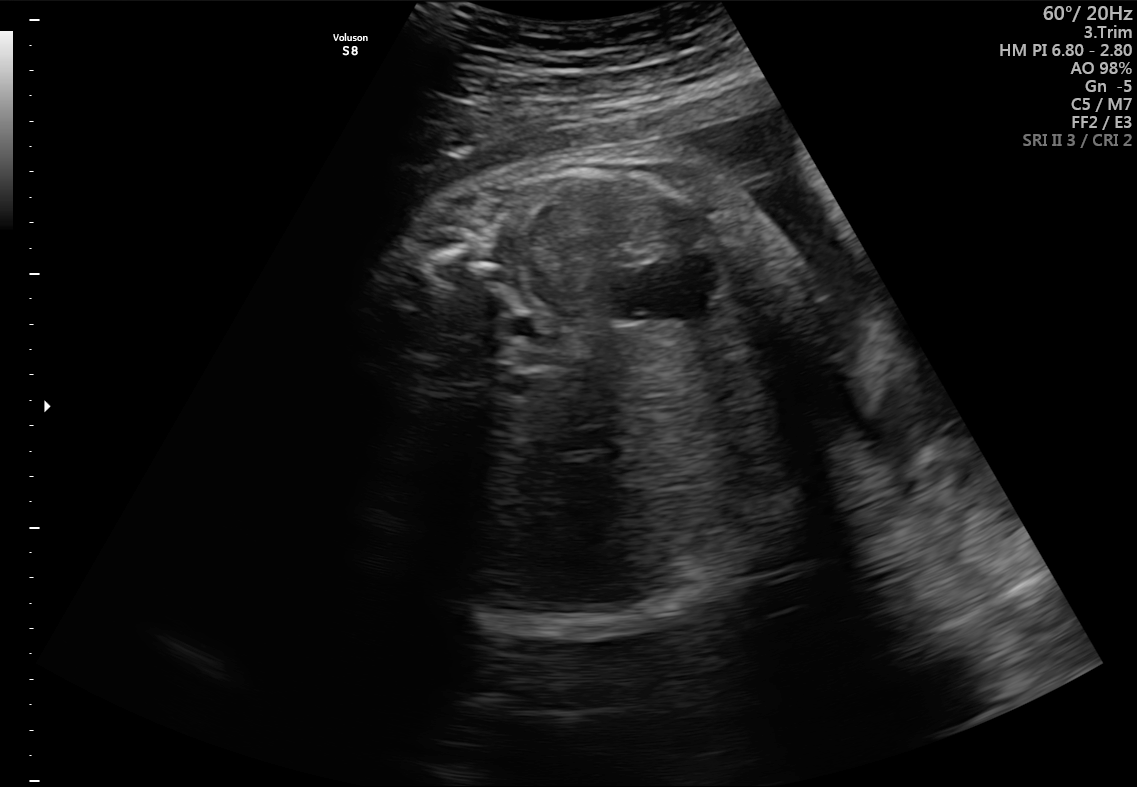
Identify the standard plane in this ultrasound image: fetal abdomen, fetal brain, fetal femur, fetal thorax, maternal cervix, or other. If it's fetal brain and one of the three standard brain planes (trans-thalamic, trans-cerebellum, trans-ventricular), name which.

Fetal abdomen